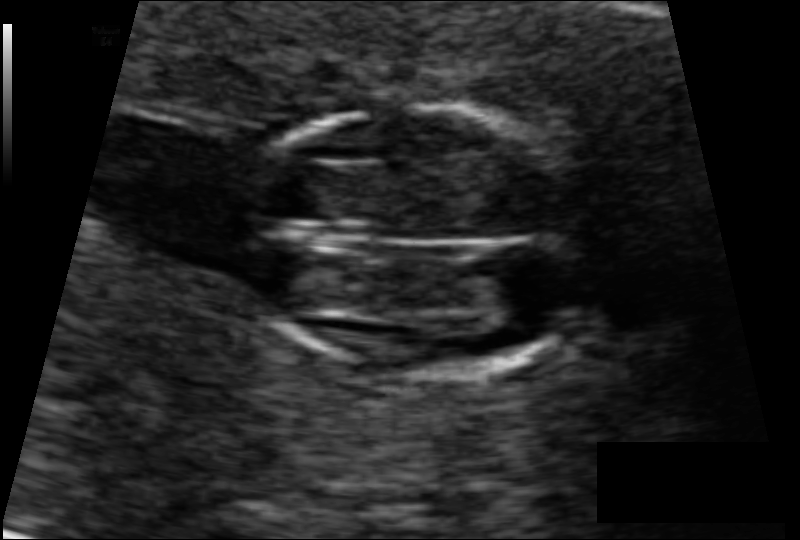
From this fetal ultrasound, estimate the head circumference (image width 60.3 mm).

Head circumference: 77.6 mm.